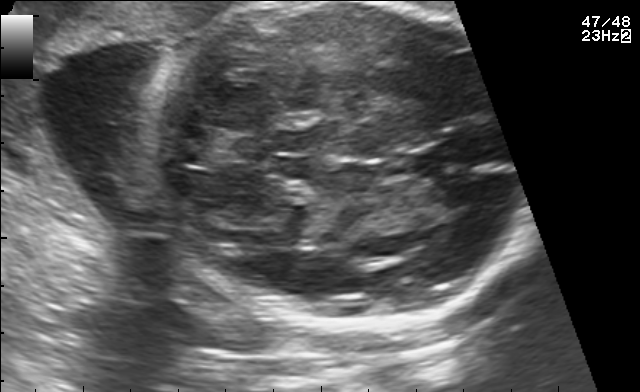
Fetal brain, trans-thalamic plane. Where is the cavum septum pellucidum?

CSP bounding box: [408,140,456,173]